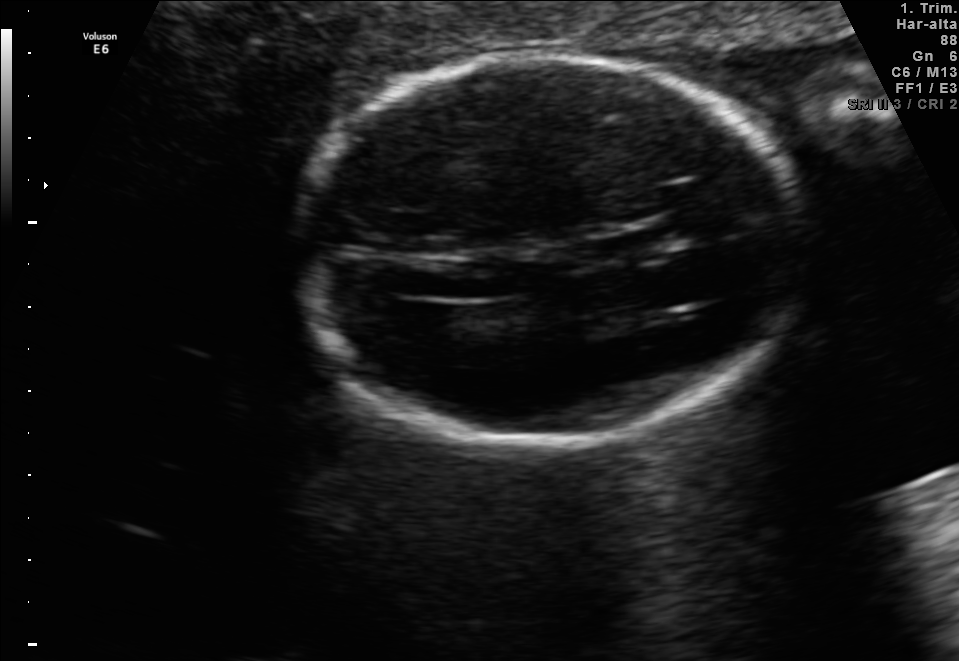
In this fetal brain, trans-thalamic plane, give the bounding box of the fetal head.

[297,58,804,443]